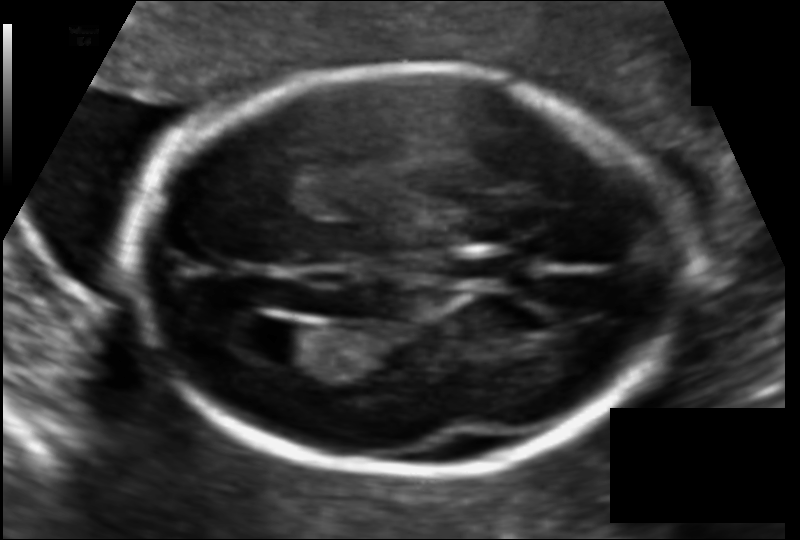
Estimate the fetal head circumference from this 2D ultrasound.

Head circumference: 176.2 mm (image width 89.2 mm).